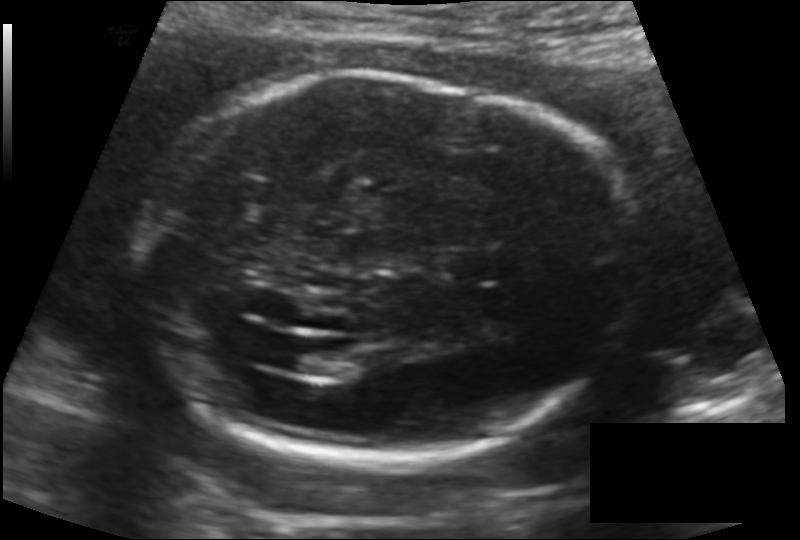
Estimate the fetal head circumference from this 2D ultrasound. Image width: 117.5 mm.

Head circumference: 212.9 mm.